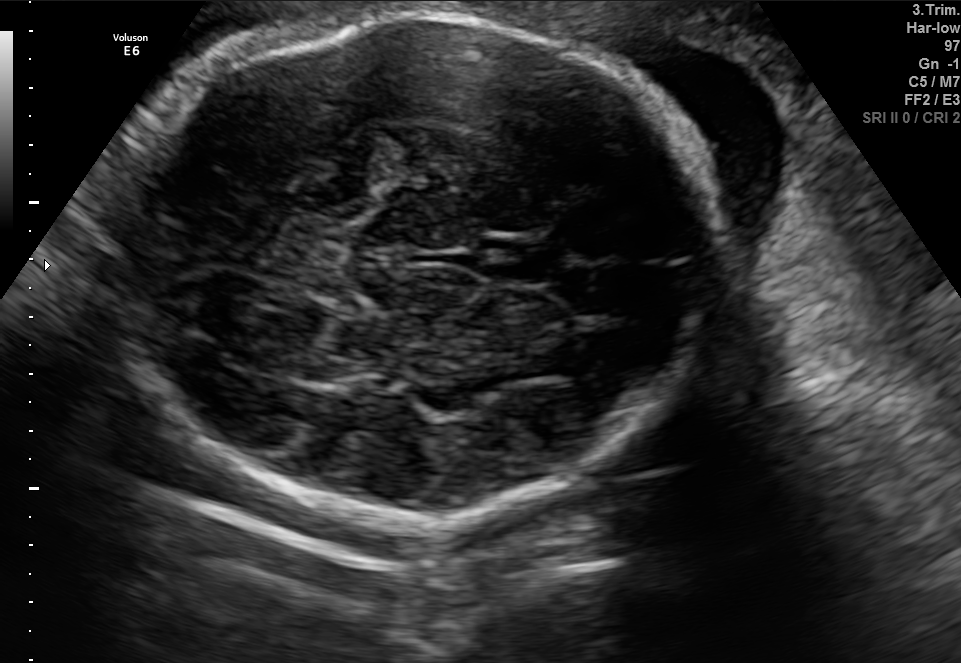
Fetal brain, trans-thalamic plane. Locate the fetal head and, if visible, the cavum septum pellucidum (CSP) and lateral ventricle (LV). Give bounding boxes as [x1,y1,x2,y2].

Head: [124,11,725,532]
CSP: [481,240,548,281]